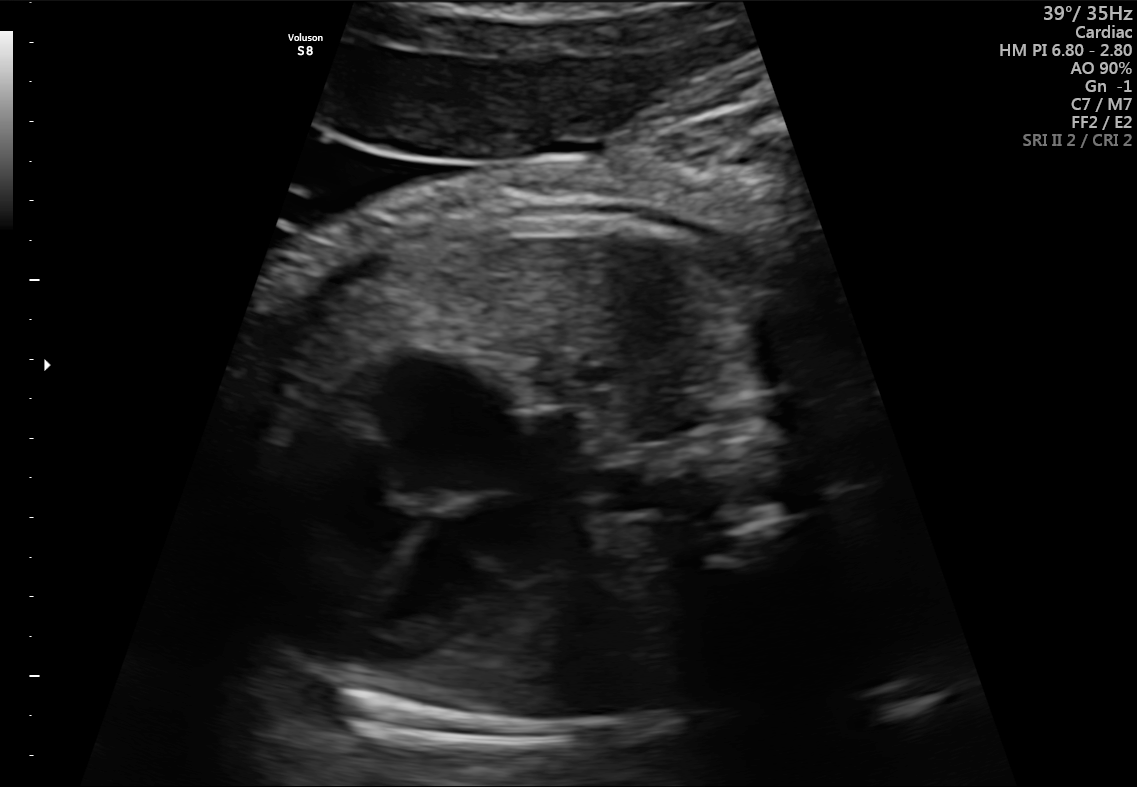
This is a 2D ultrasound frame. Does it show fetal abdomen, fetal brain, fetal femur, fetal thorax, maternal cervix, or other? If it's fetal brain and one of the three standard brain planes (trans-thalamic, trans-cerebellum, trans-ventricular), name which.

Fetal thorax